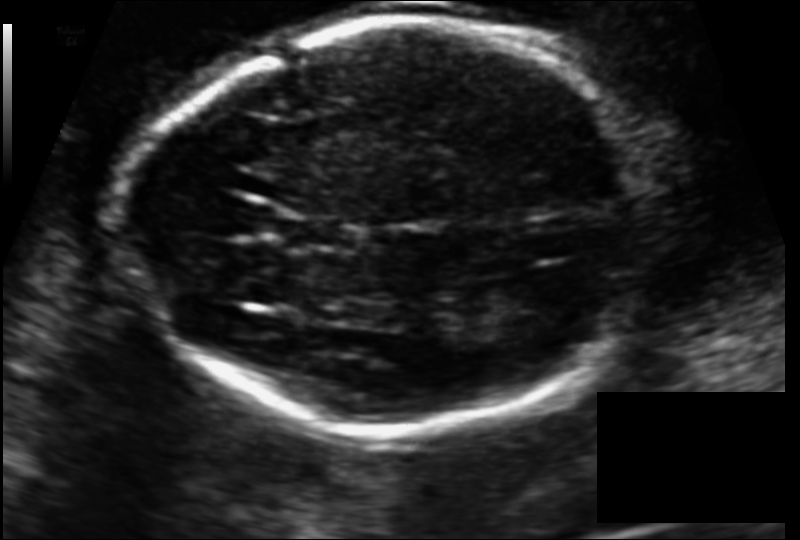
Fetal head ultrasound. Image width: 98.9 mm. Locate the fetal head and, if visible, the cavum septum pellucidum (CSP) and lateral ventricle (LV). Give bounding boxes as [x1,y1,x2,y2].

Head: [128,19,652,433]
CSP: [283,218,355,248]